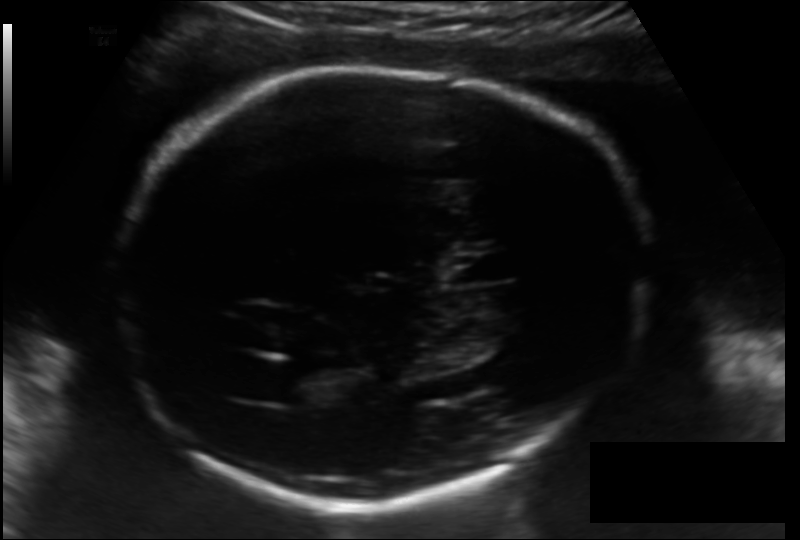
Estimate the fetal head circumference from this 2D ultrasound. Image width: 125.8 mm.

Head circumference: 244.7 mm.